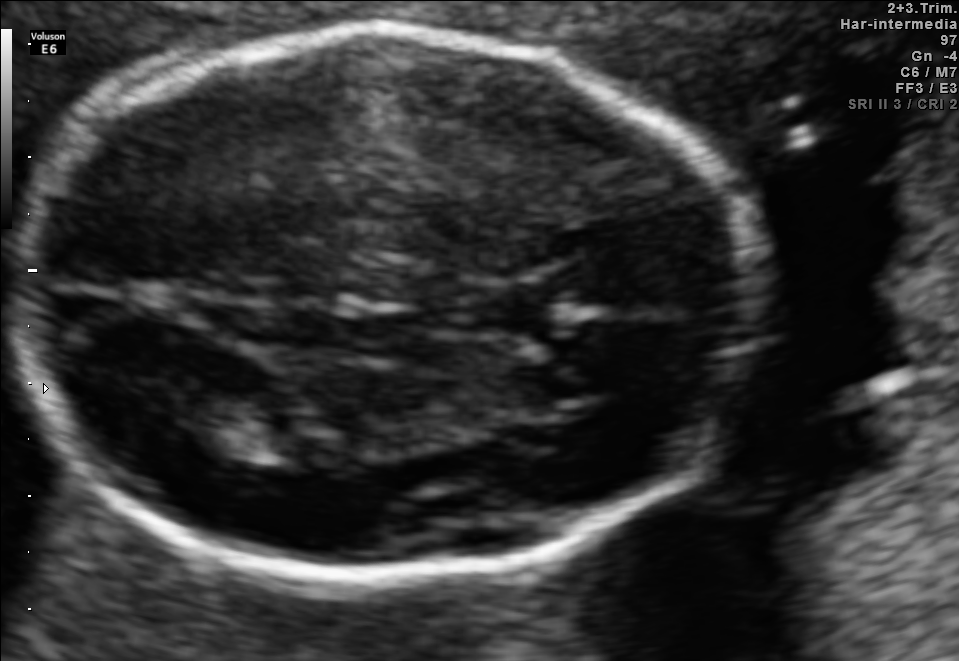
In this fetal brain, trans-thalamic plane, give the bounding box of the cavum septum pellucidum.

[476,287,552,334]